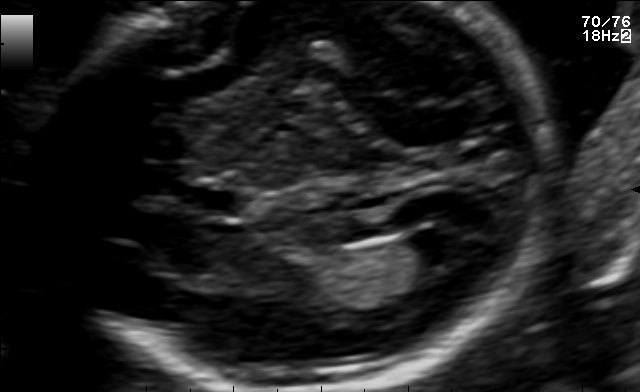
Fetal brain, trans-ventricular plane. Give [x1,y1,x2,y2] bounding boxes for each visible structure among: CSP, LV.

CSP: [191,191,241,216]
Lateral ventricle: [410,217,481,269]